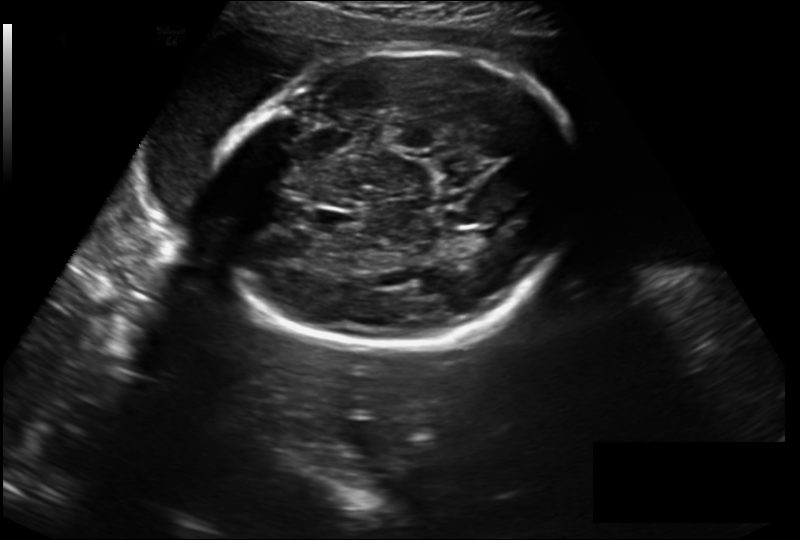
From this fetal ultrasound, estimate the head circumference (image width 184.1 mm).

Head circumference: 251.8 mm.